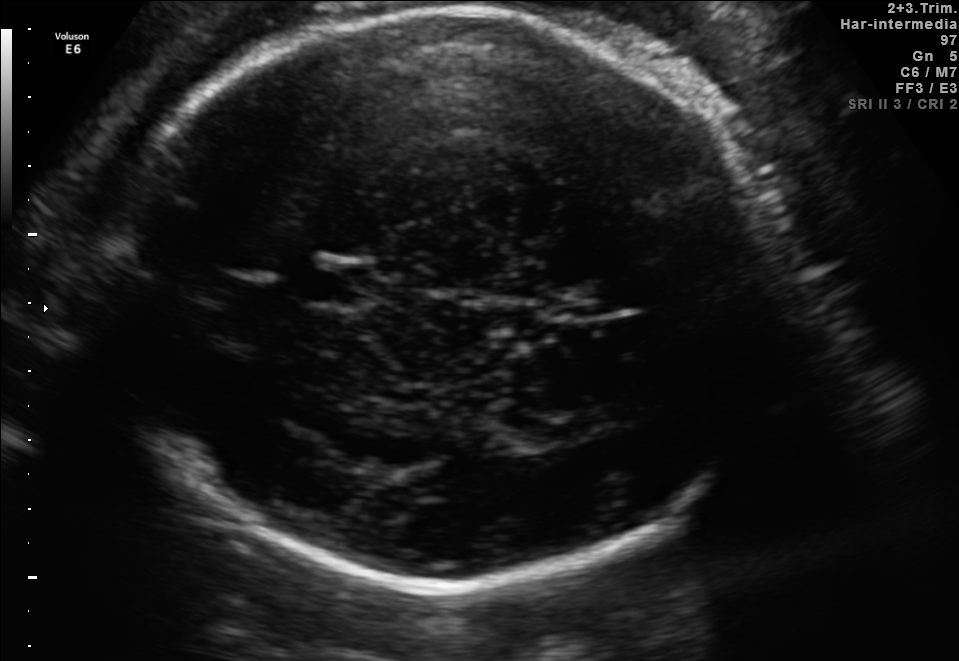
In this fetal brain, trans-thalamic plane, give the bounding box of the fetal head.

[105,11,792,582]